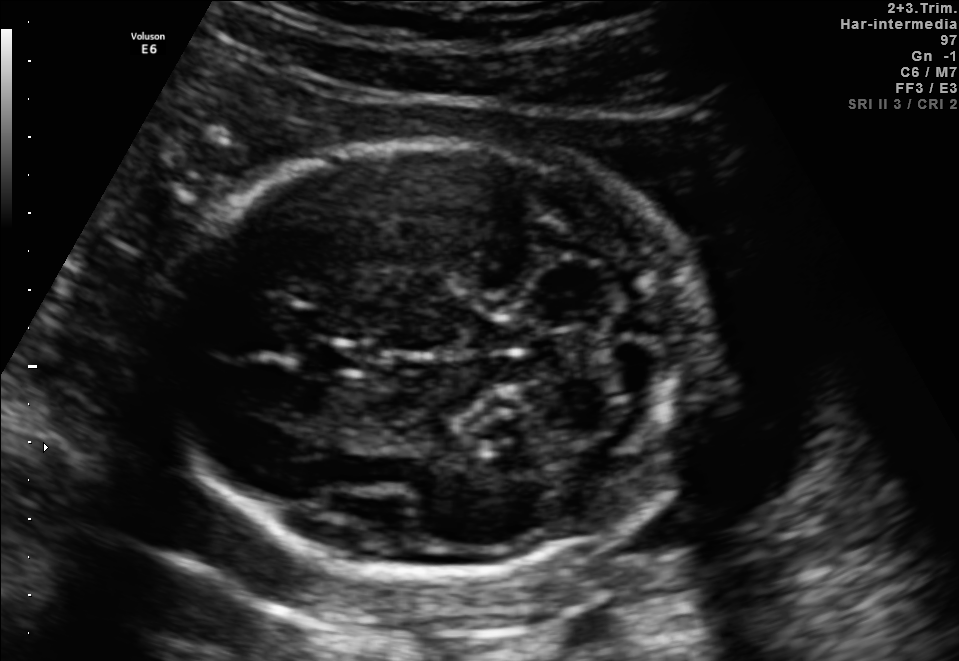
In this fetal brain, trans-cerebellum plane, give the bounding box of the cavum septum pellucidum.

[304,337,361,377]